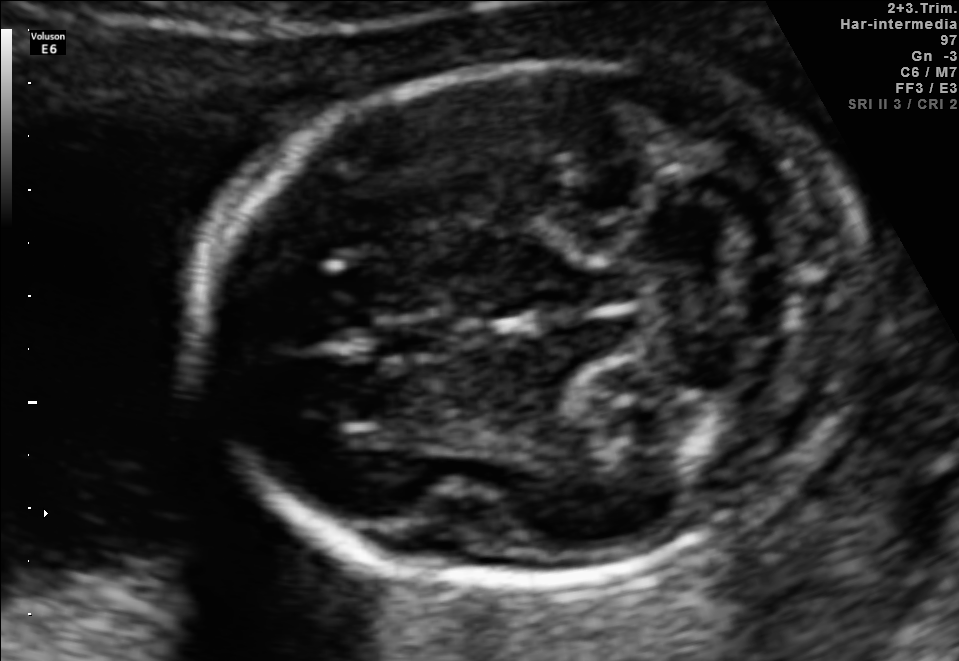
Fetal brain, trans-cerebellum plane. Where is the fetal head?

Head bounding box: [201,59,868,584]